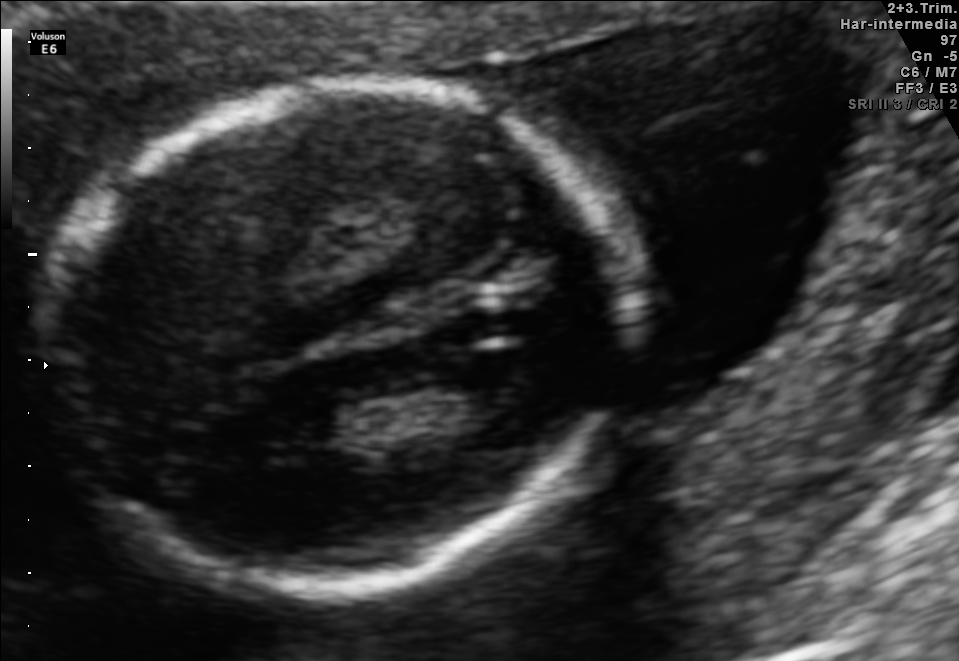
Fetal brain, trans-thalamic plane. Give [x1,y1,x2,y2] bounding boxes for each visible structure among: fetal head, CSP, LV.

Head: [43,77,624,594]